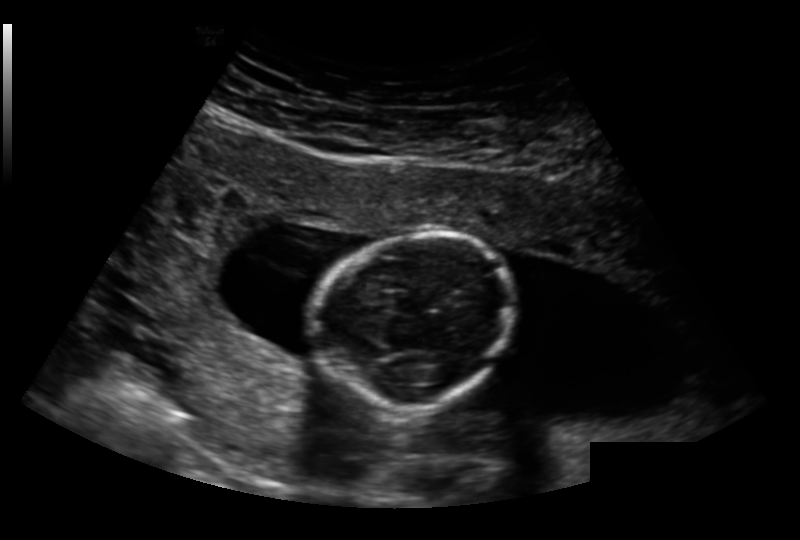
Estimate the fetal head circumference from this 2D ultrasound.

Head circumference: 116.8 mm (image width 152.4 mm).